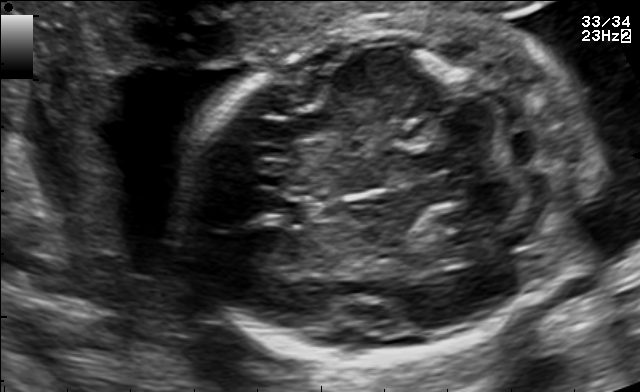
In this fetal brain, trans-cerebellum plane, give the bounding box of the fetal head.

[182,13,595,353]